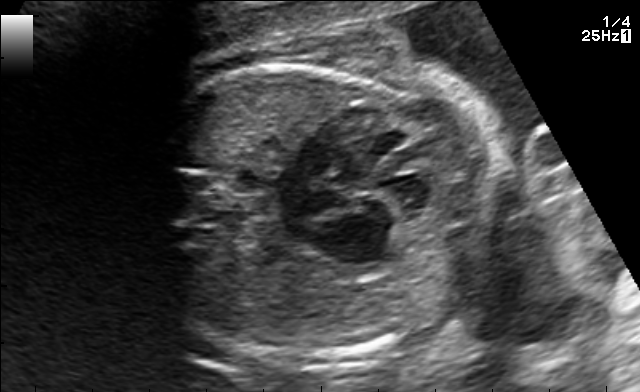
Classify this ultrasound image as one of these — fetal abdomen, fetal brain, fetal femur, fetal thorax, maternal cervix, or other. If it's fetal brain and one of the three standard brain planes (trans-thalamic, trans-cerebellum, trans-ventricular), name which.

Fetal thorax